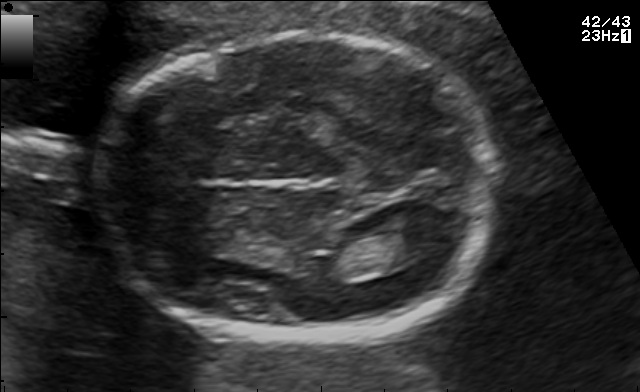
Which standard ultrasound plane is shown: fetal abdomen, fetal brain, fetal femur, fetal thorax, maternal cervix, or other? If it's fetal brain and one of the three standard brain planes (trans-thalamic, trans-cerebellum, trans-ventricular), name which.

Fetal brain (trans-thalamic plane)